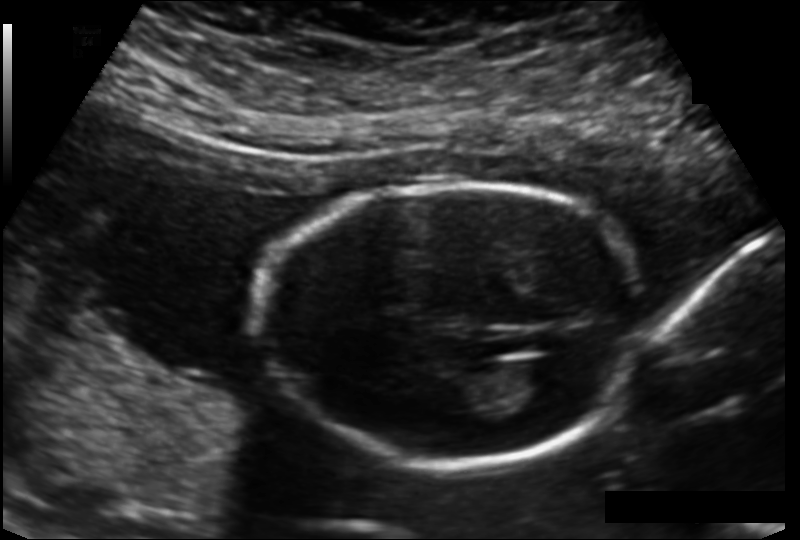
Fetal head ultrasound. Image width: 107.7 mm. Where is the fetal head?

Head bounding box: [260,181,647,465]